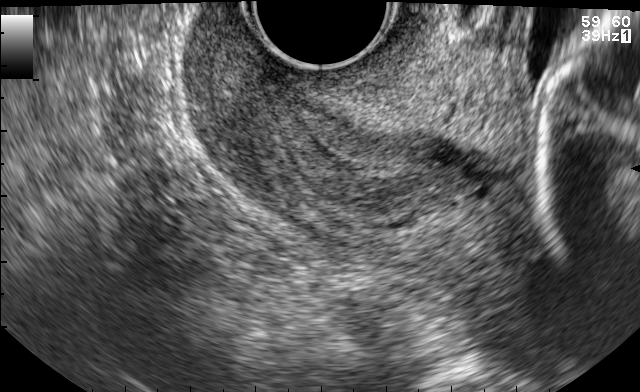
Which standard ultrasound plane is shown: fetal abdomen, fetal brain, fetal femur, fetal thorax, maternal cervix, or other? If it's fetal brain and one of the three standard brain planes (trans-thalamic, trans-cerebellum, trans-ventricular), name which.

Maternal cervix